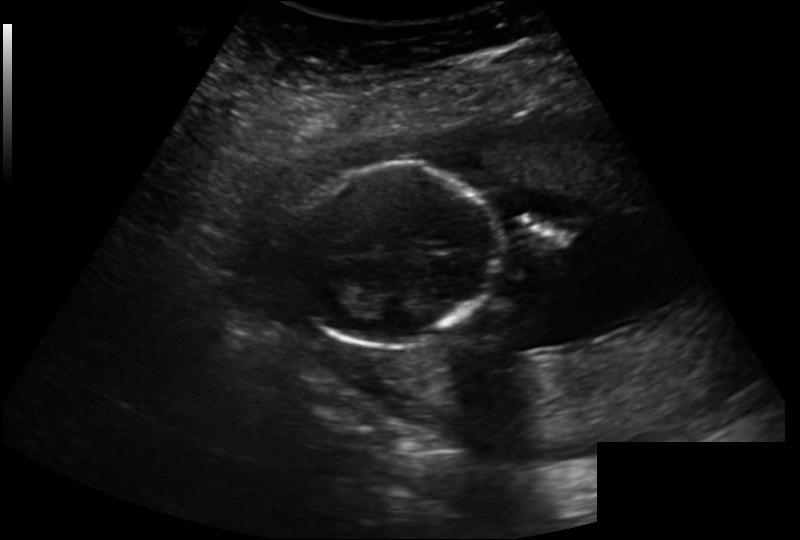
Measure the fetal head circumference shown in this ultrasound image. Image width: 161.6 mm.

Head circumference: 134.0 mm.